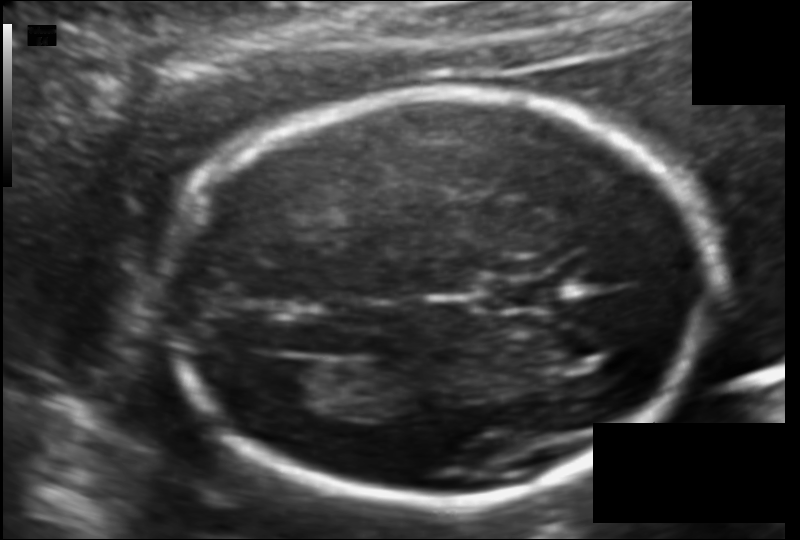
Estimate the fetal head circumference from this 2D ultrasound.

Head circumference: 170.9 mm (image width 88.5 mm).